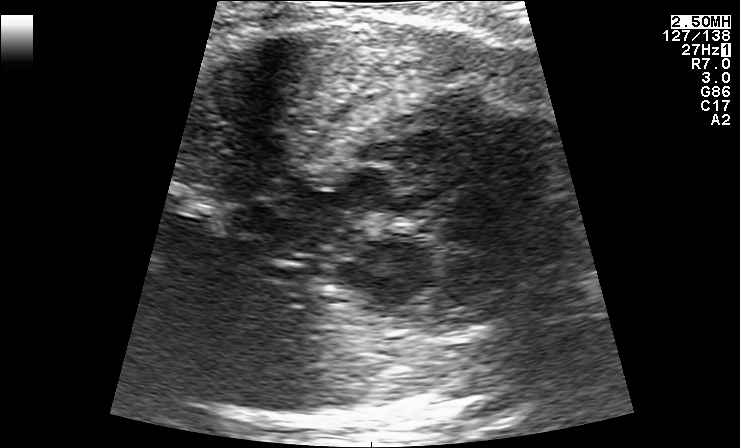
Classify this ultrasound image as one of these — fetal abdomen, fetal brain, fetal femur, fetal thorax, maternal cervix, or other. If it's fetal brain and one of the three standard brain planes (trans-thalamic, trans-cerebellum, trans-ventricular), name which.

Fetal thorax